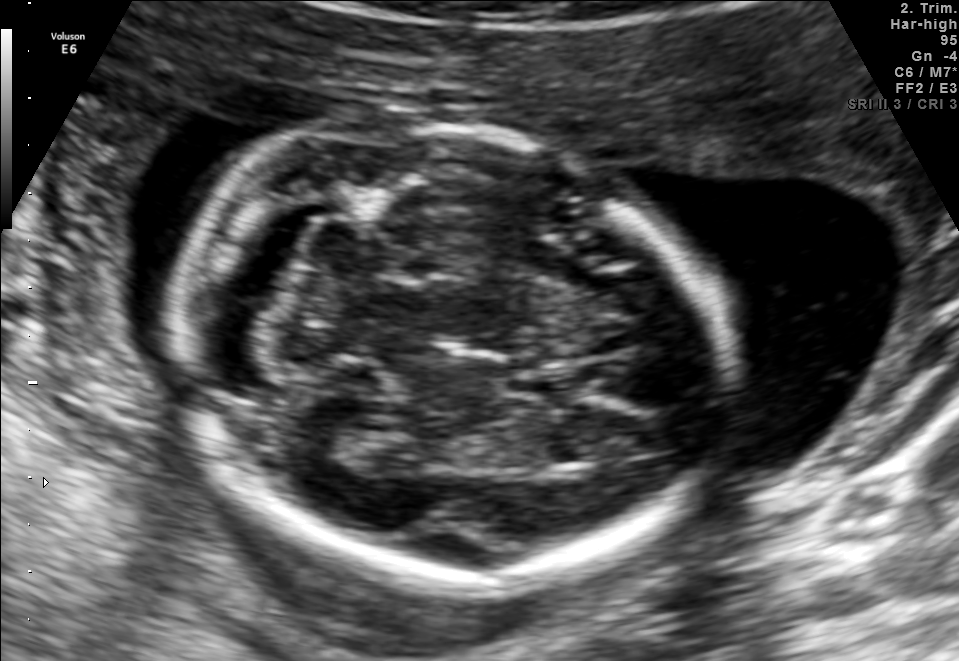
Classify this ultrasound image as one of these — fetal abdomen, fetal brain, fetal femur, fetal thorax, maternal cervix, or other. If it's fetal brain and one of the three standard brain planes (trans-thalamic, trans-cerebellum, trans-ventricular), name which.

Fetal brain (trans-cerebellum plane)